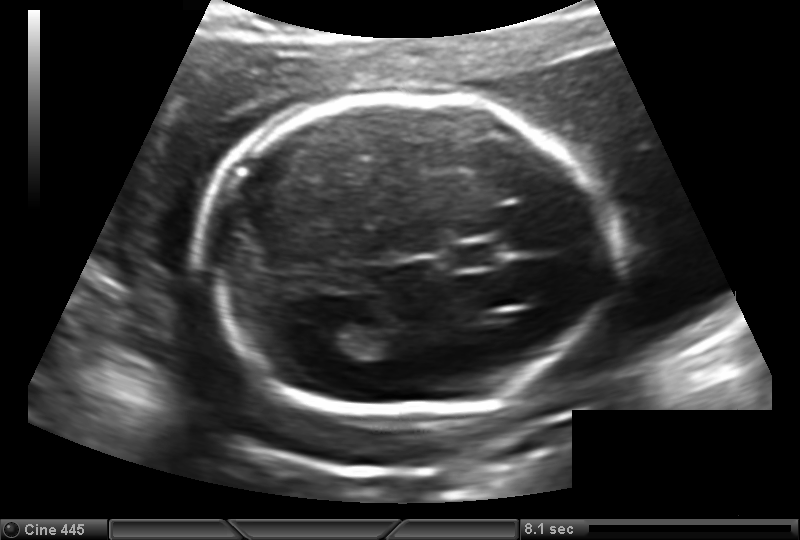
Measure the fetal head circumference shown in this ultrasound image. Image width: 119.4 mm.

Head circumference: 180.6 mm.